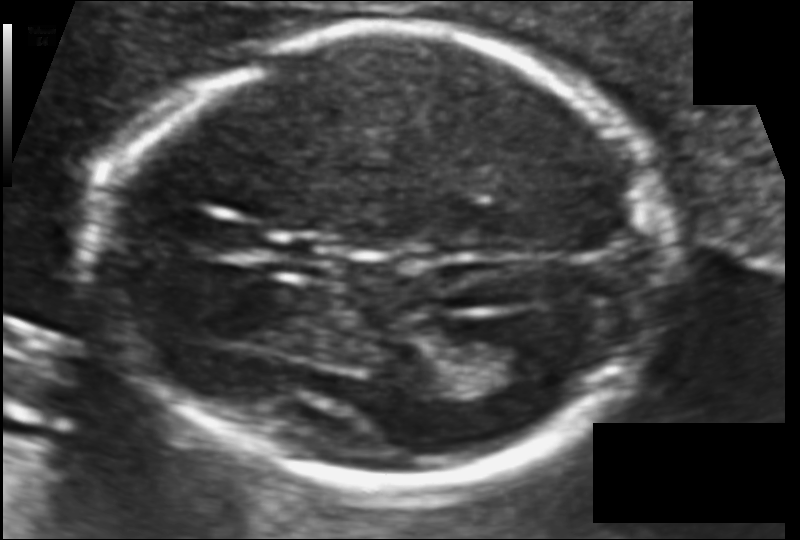
Estimate the fetal head circumference from this 2D ultrasound.

Head circumference: 167.4 mm (image width 78.9 mm).